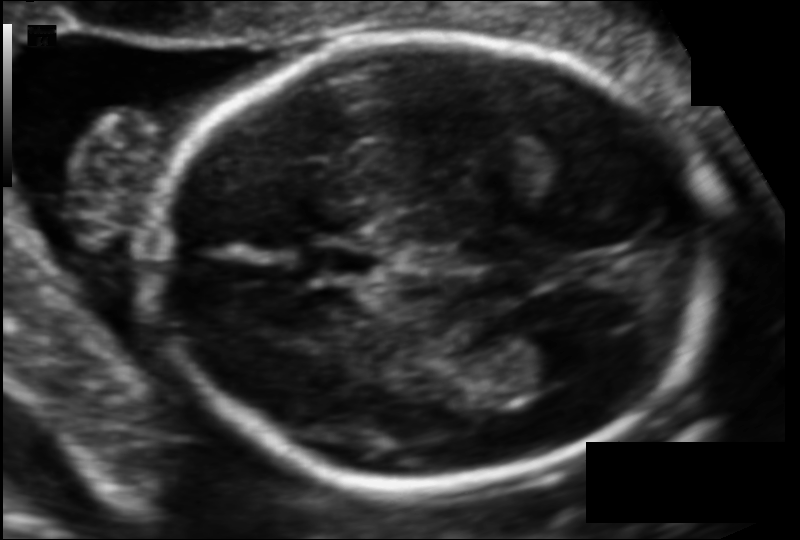
Fetal head ultrasound. Image width: 81.4 mm. Locate the cavum septum pellucidum.

CSP: [310,245,384,279]